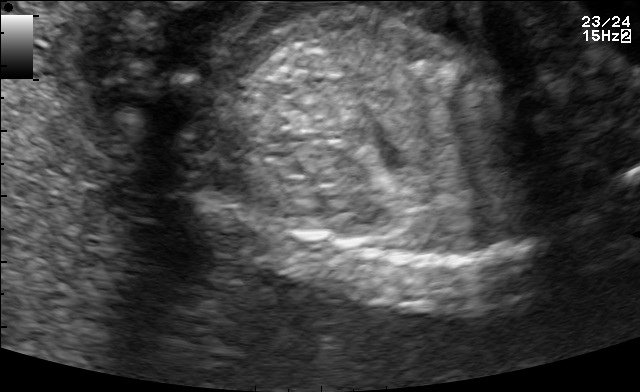
Classify this ultrasound image as one of these — fetal abdomen, fetal brain, fetal femur, fetal thorax, maternal cervix, or other. If it's fetal brain and one of the three standard brain planes (trans-thalamic, trans-cerebellum, trans-ventricular), name which.

Other